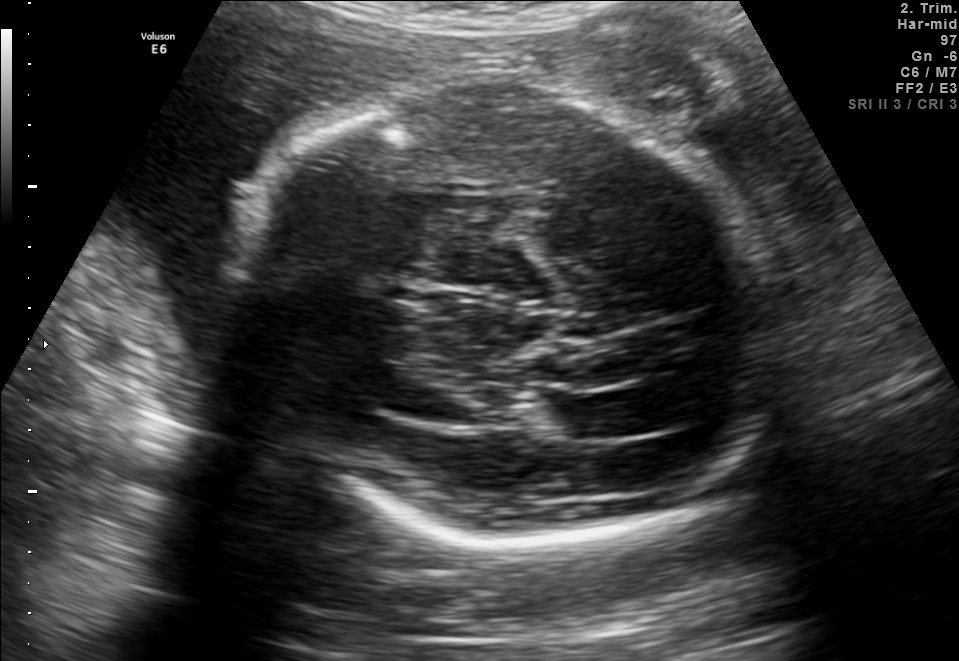
In this fetal brain, trans-thalamic plane, give the bounding box of the lateral ventricle.

[542,393,632,441]